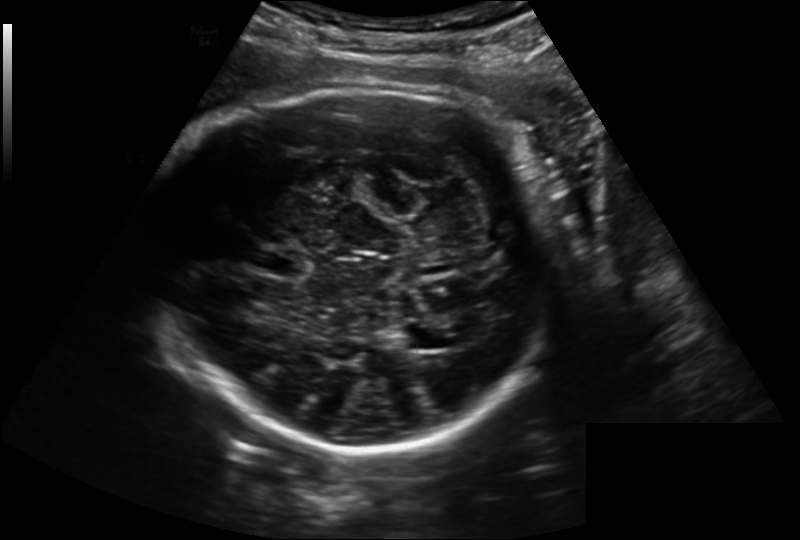
In this fetal head ultrasound, give the bounding box of the cavum septum pellucidum. Image width: 177.2 mm.

[251,245,312,284]